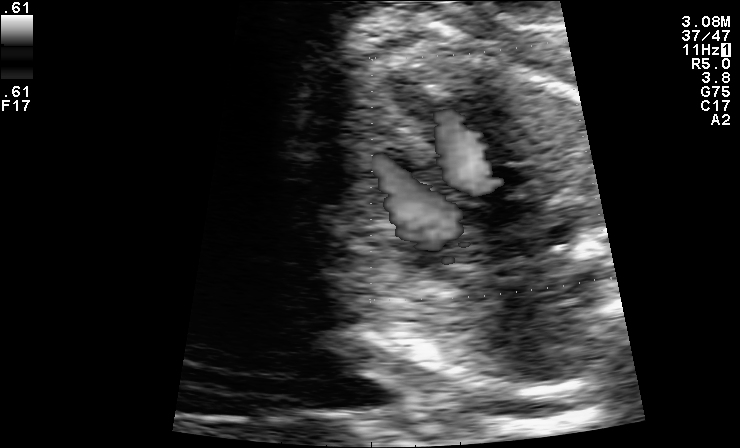
Which standard ultrasound plane is shown: fetal abdomen, fetal brain, fetal femur, fetal thorax, maternal cervix, or other? If it's fetal brain and one of the three standard brain planes (trans-thalamic, trans-cerebellum, trans-ventricular), name which.

Other